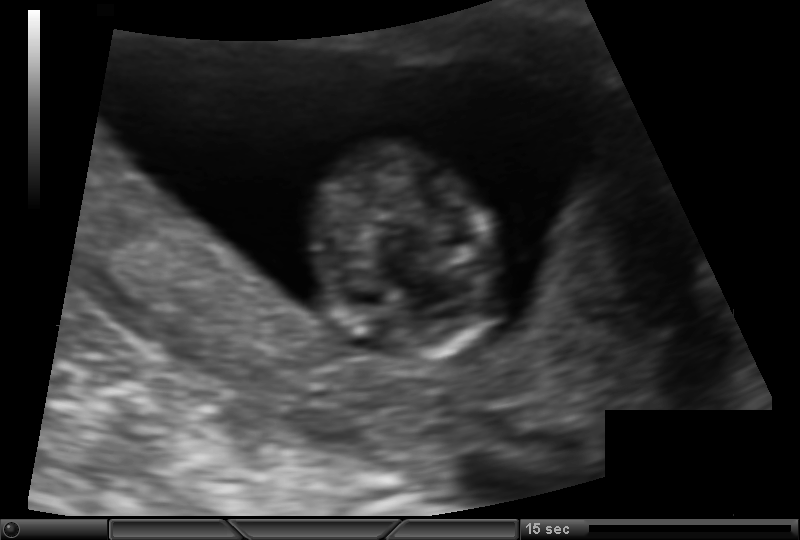
Fetal head ultrasound. Image width: 84.2 mm. Locate the fetal head and, if visible, the cavum septum pellucidum (CSP) and lateral ventricle (LV). Give bounding boxes as [x1,y1,x2,y2].

Head: [309,142,502,364]